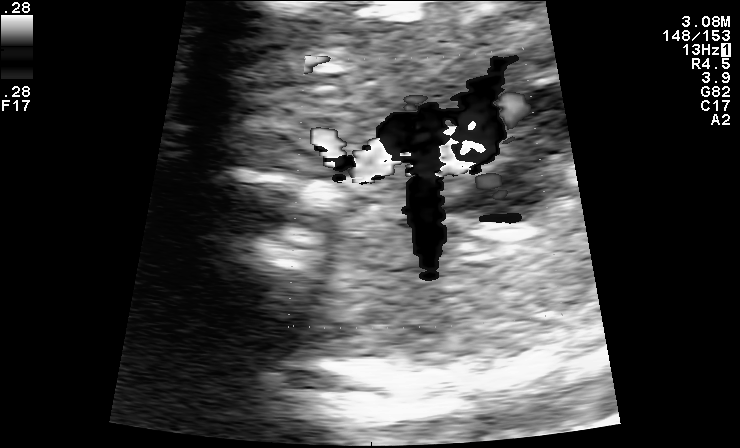
Identify the standard plane in this ultrasound image: fetal abdomen, fetal brain, fetal femur, fetal thorax, maternal cervix, or other. If it's fetal brain and one of the three standard brain planes (trans-thalamic, trans-cerebellum, trans-ventricular), name which.

Other